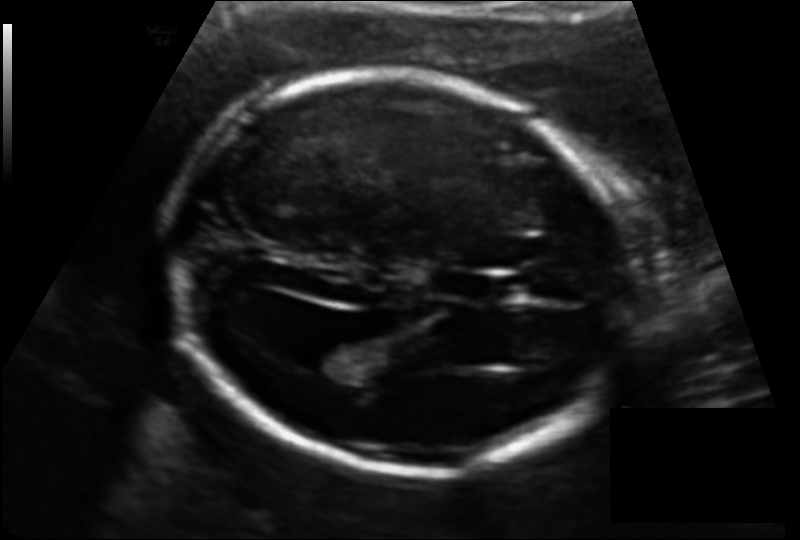
Fetal head ultrasound. Image width: 104.7 mm. Locate the fetal head and, if visible, the cavum septum pellucidum (CSP) and lateral ventricle (LV). Give bounding boxes as [x1,y1,x2,y2].

Head: [163,75,636,471]
CSP: [436,267,508,304]
Lateral ventricle: [288,329,364,383]